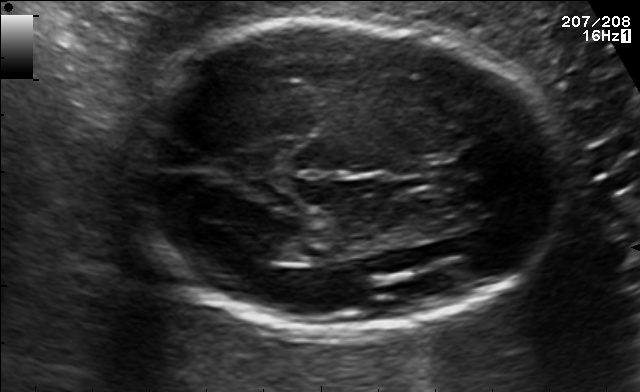
Fetal brain, trans-thalamic plane. Give [x1,y1,x2,y2] bounding boxes for each visible structure among: fetal head, CSP, LV.

Head: [125,22,566,330]
Lateral ventricle: [259,237,314,263]